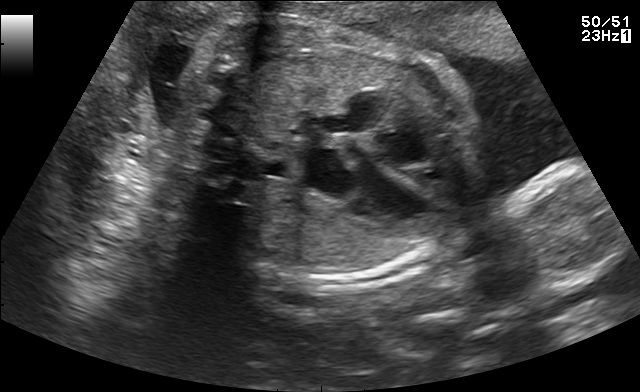
Classify this ultrasound image as one of these — fetal abdomen, fetal brain, fetal femur, fetal thorax, maternal cervix, or other. If it's fetal brain and one of the three standard brain planes (trans-thalamic, trans-cerebellum, trans-ventricular), name which.

Fetal thorax